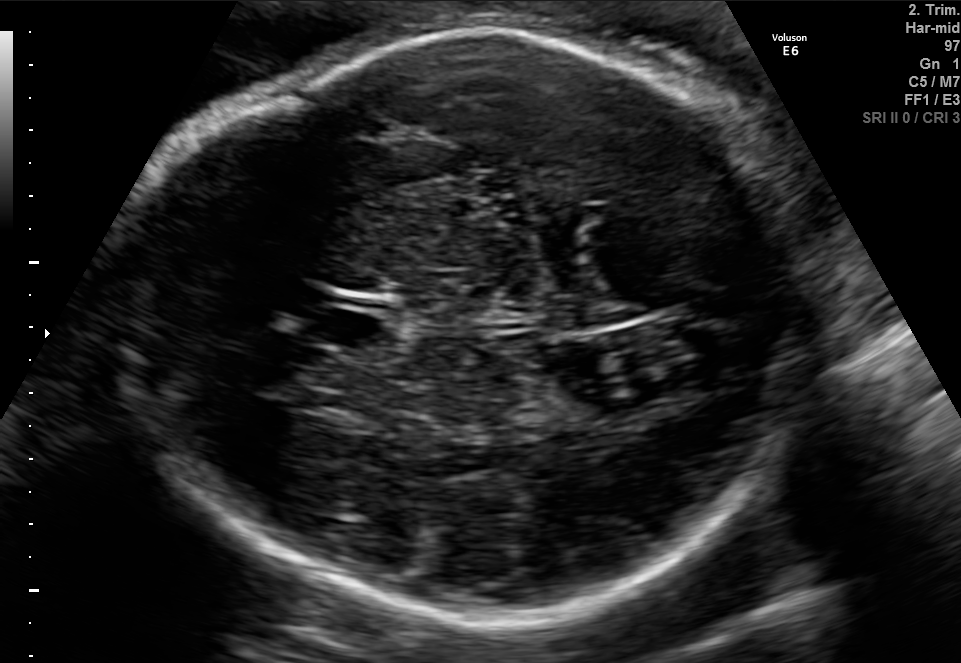
Fetal brain, trans-thalamic plane. Locate the fetal head.

Head: [112,29,835,630]